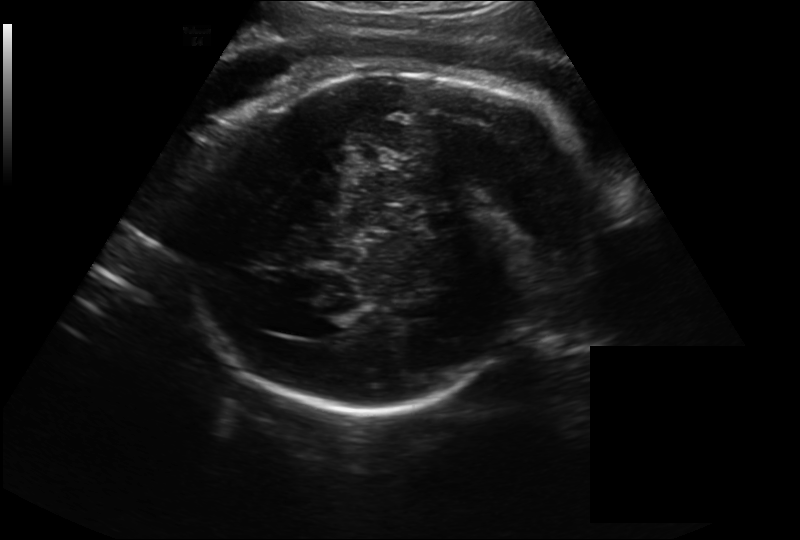
Estimate the fetal head circumference from this 2D ultrasound. Image width: 209.3 mm.

Head circumference: 312.5 mm.